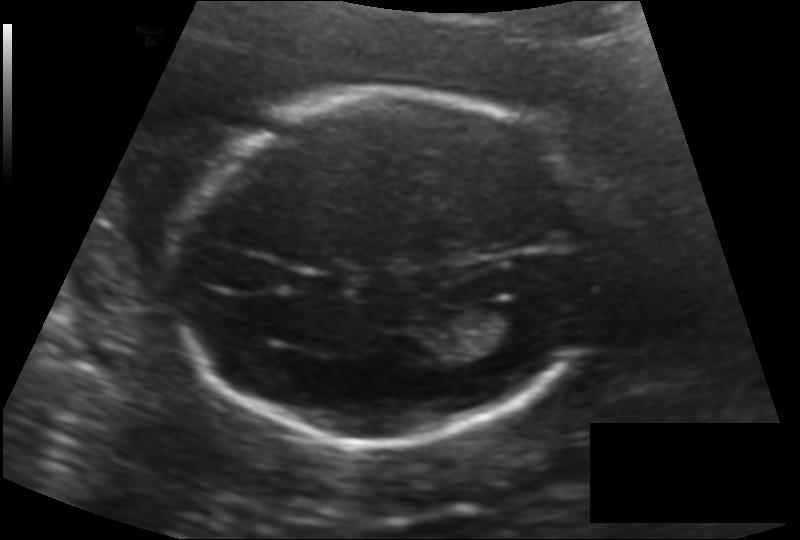
Fetal head ultrasound. Image width: 112.2 mm. Locate the cavum septum pellucidum.

CSP: [295,273,347,295]